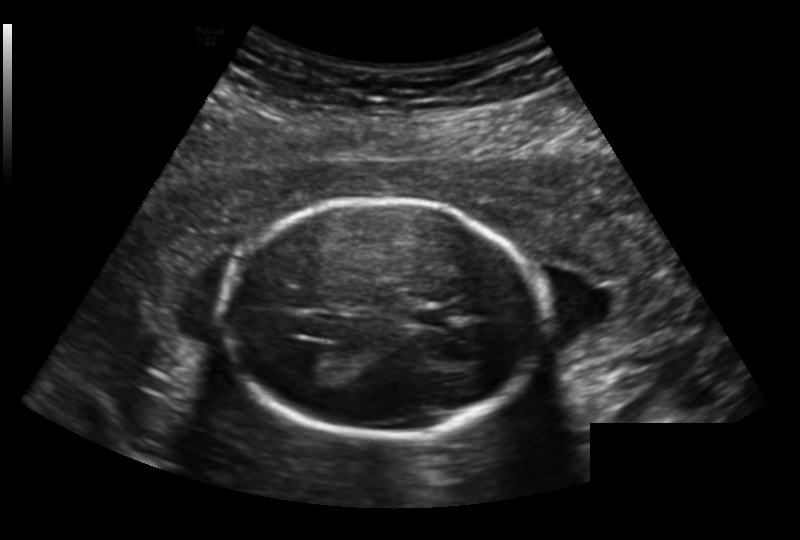
Estimate the fetal head circumference from this 2D ultrasound.

Head circumference: 176.7 mm (image width 152.4 mm).